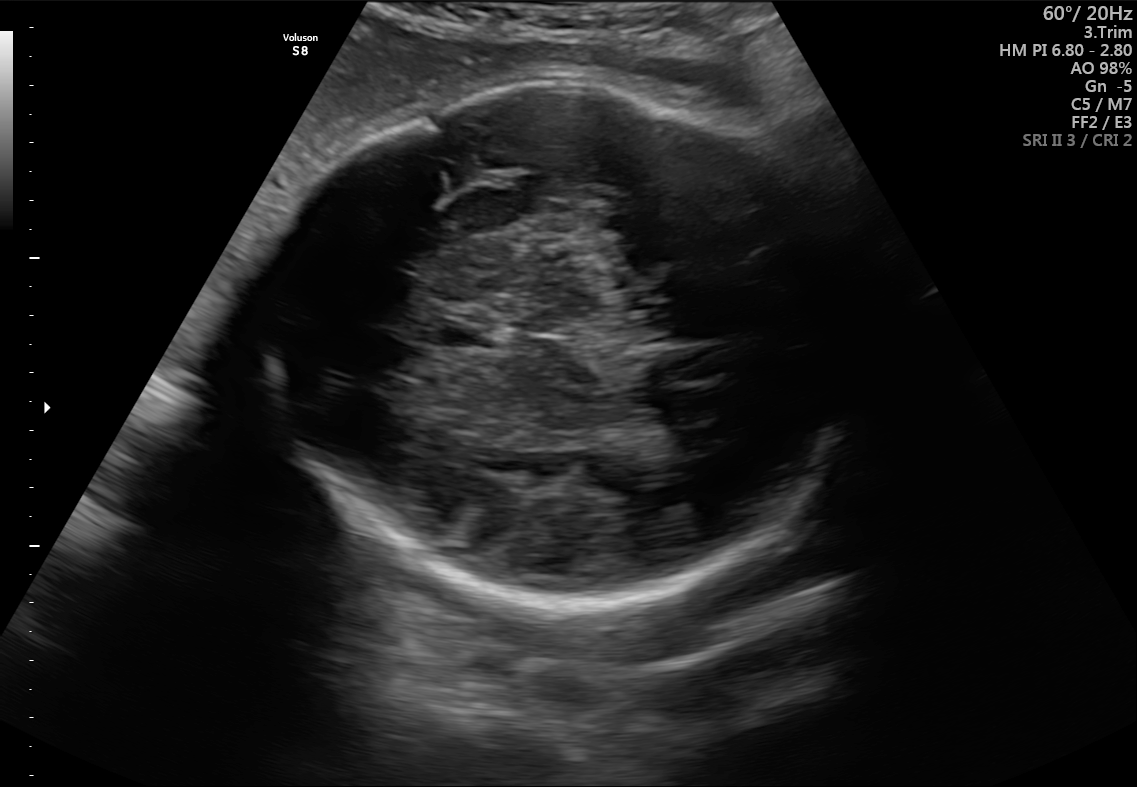
In this fetal brain, trans-thalamic plane, give the bounding box of the fetal head.

[257,77,870,612]